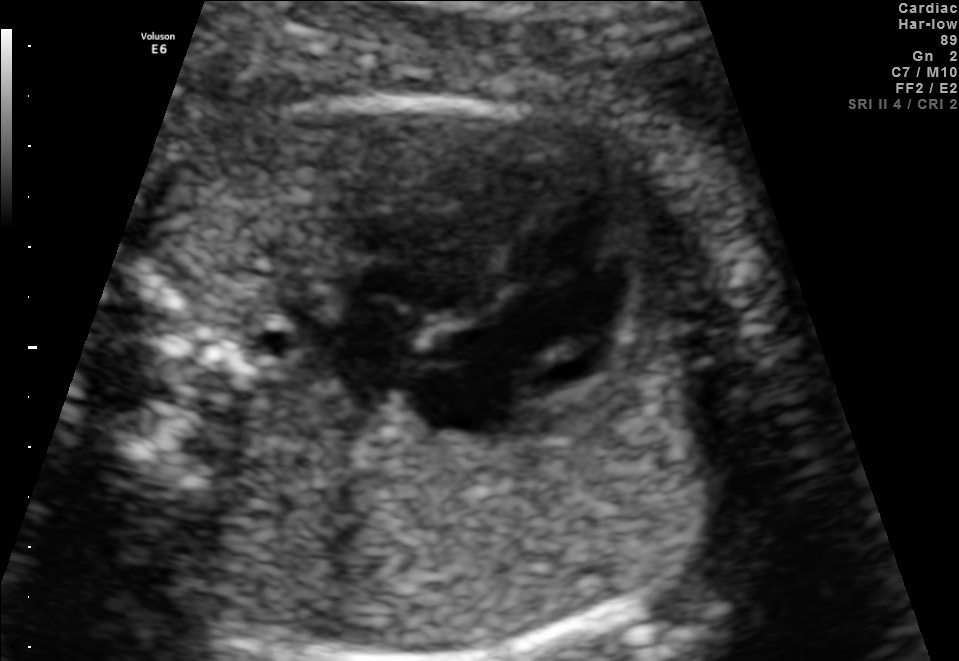
This is a 2D ultrasound frame. Does it show fetal abdomen, fetal brain, fetal femur, fetal thorax, maternal cervix, or other? If it's fetal brain and one of the three standard brain planes (trans-thalamic, trans-cerebellum, trans-ventricular), name which.

Fetal thorax